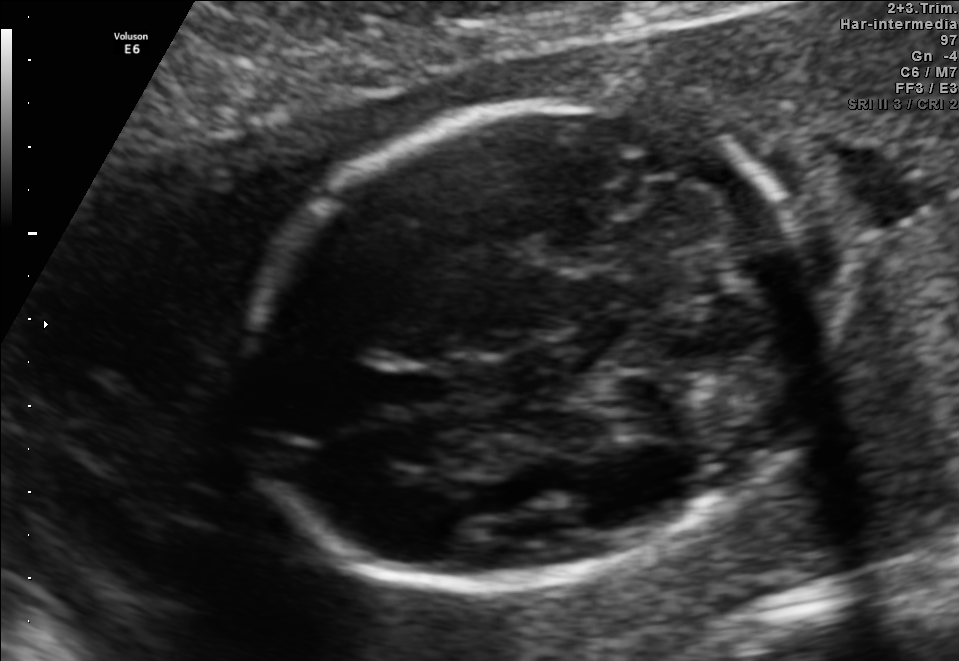
In this fetal brain, trans-cerebellum plane, give bounding boxes for the head outline, cavum septum pellucidum (CSP), and lateral ventricle (LV), where visible.

Head: [247,102,826,581]